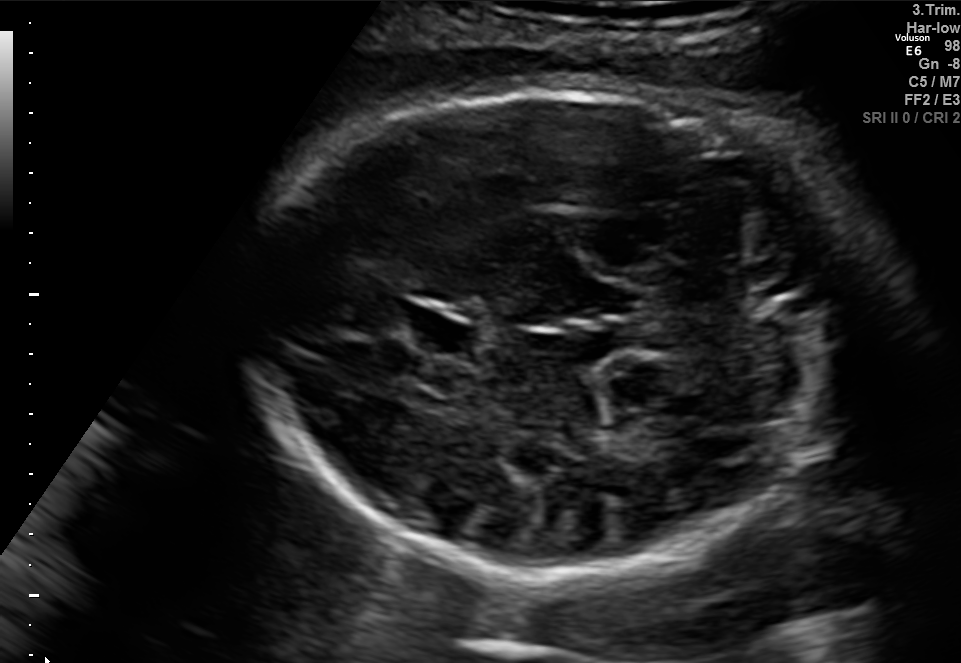
Identify the standard plane in this ultrasound image: fetal abdomen, fetal brain, fetal femur, fetal thorax, maternal cervix, or other. If it's fetal brain and one of the three standard brain planes (trans-thalamic, trans-cerebellum, trans-ventricular), name which.

Fetal brain (trans-cerebellum plane)